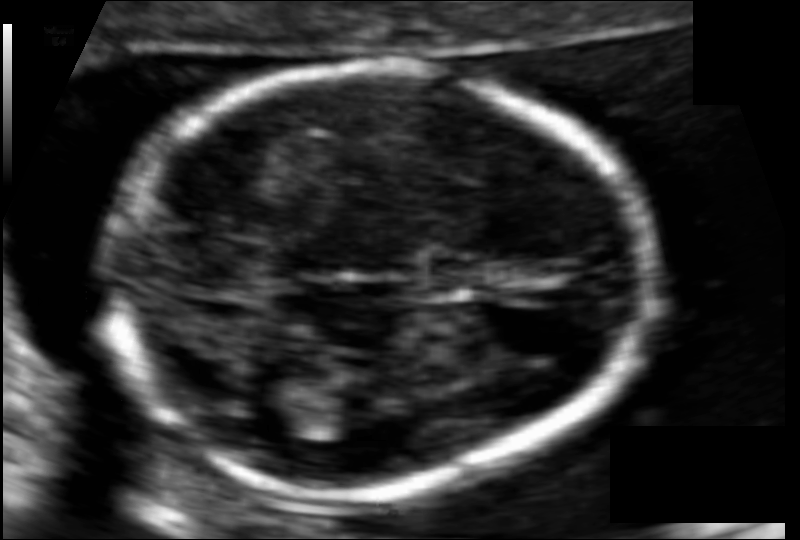
Fetal head ultrasound. Image width: 67.6 mm. Where is the fetal head?

Head bounding box: [105,67,645,501]